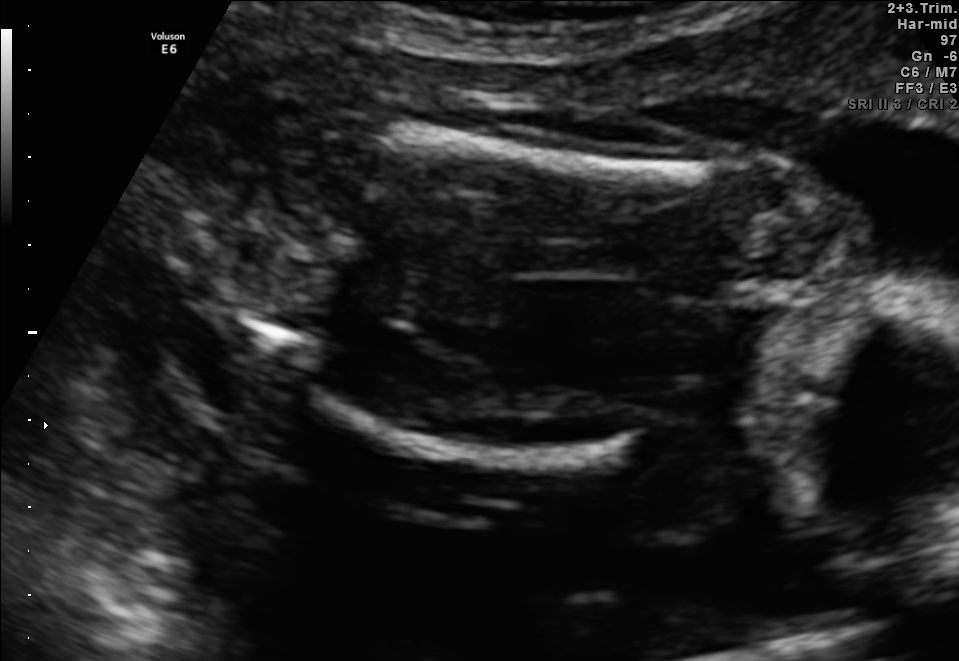
This is a 2D ultrasound frame. Does it show fetal abdomen, fetal brain, fetal femur, fetal thorax, maternal cervix, or other? If it's fetal brain and one of the three standard brain planes (trans-thalamic, trans-cerebellum, trans-ventricular), name which.

Fetal femur